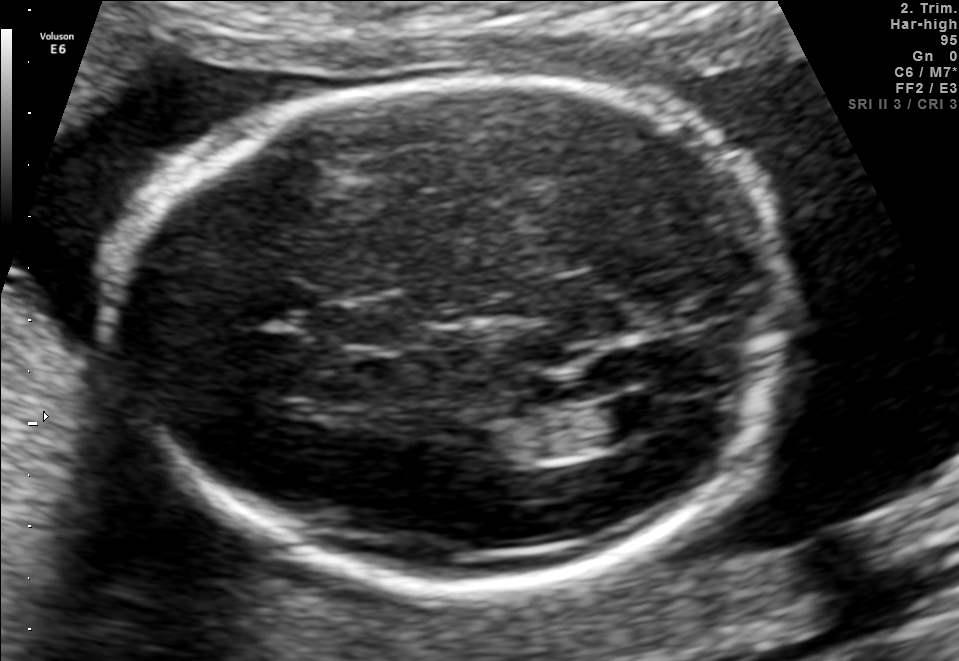
Fetal brain, trans-ventricular plane. Locate the cavum septum pellucidum.

CSP: [316,301,426,347]